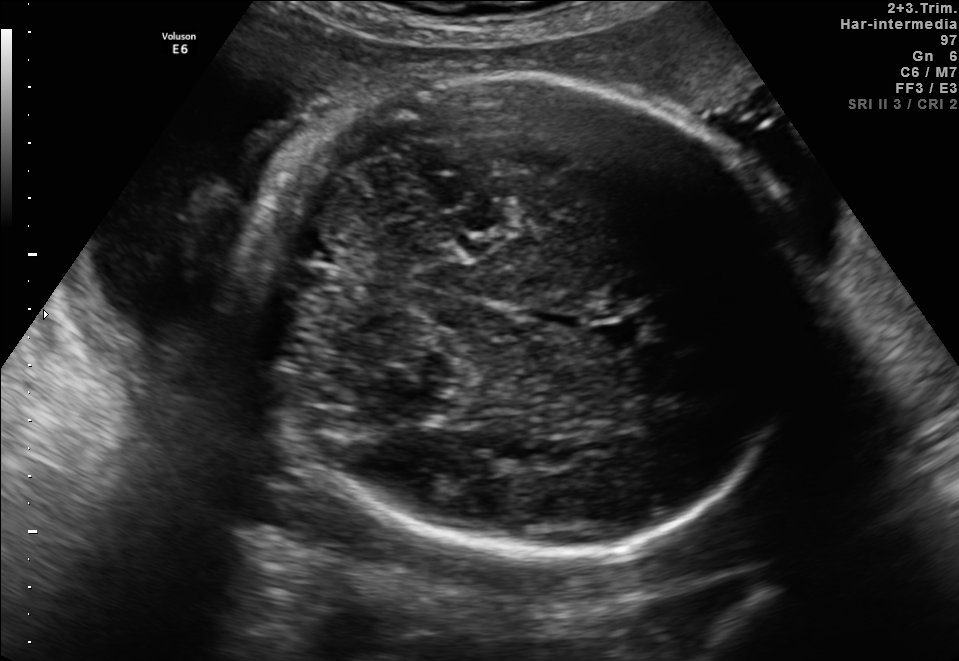
Fetal brain, trans-cerebellum plane. Locate the fetal head.

Head: [259,79,798,558]